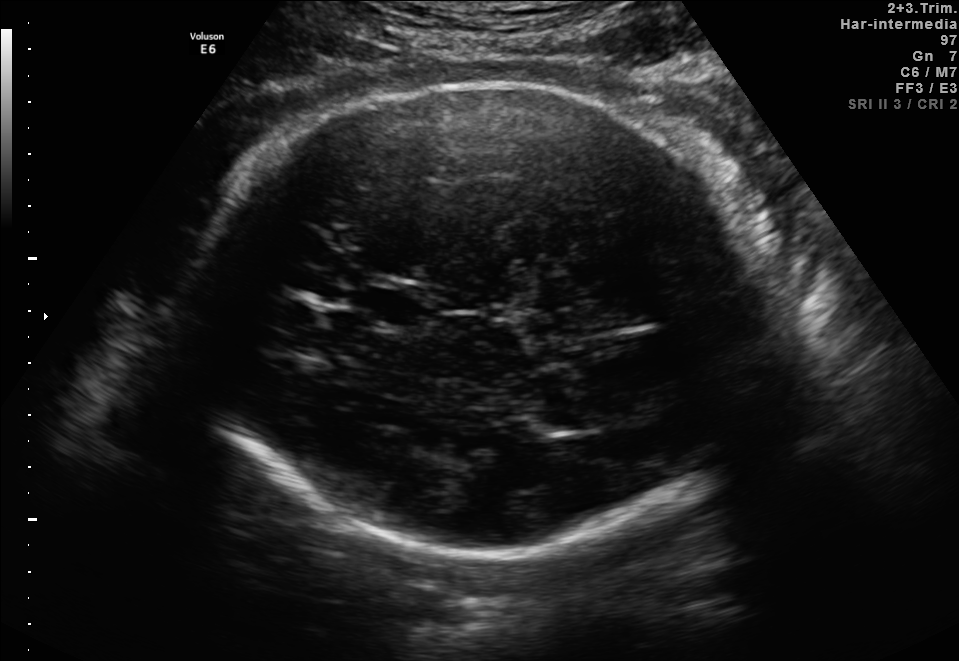
In this fetal brain, trans-thalamic plane, give the bounding box of the lateral ventricle.

[532,403,607,435]